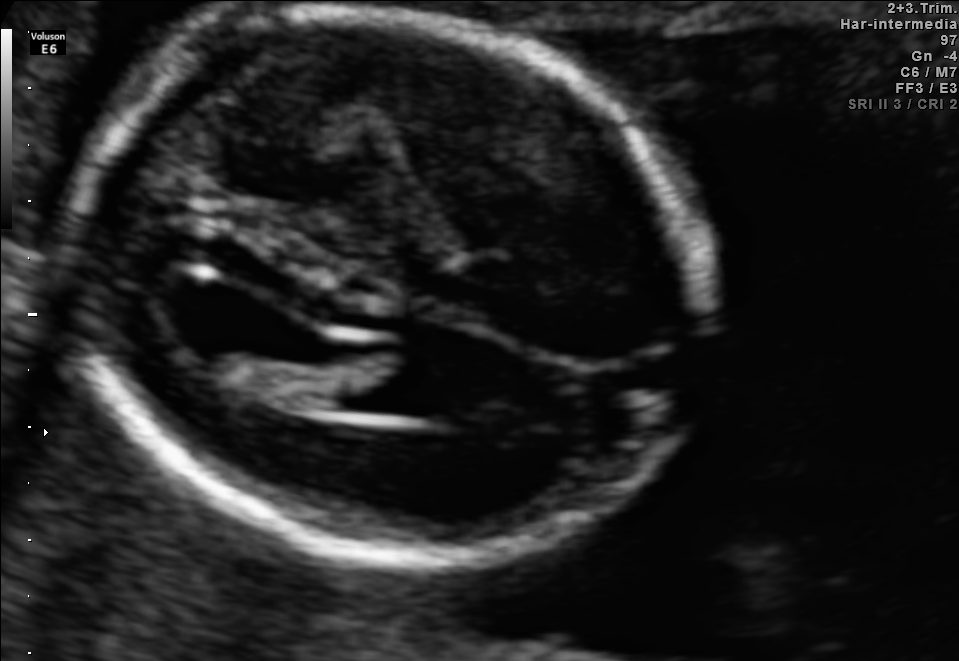
In this fetal brain, trans-ventricular plane, give bounding boxes for the head outline, cavum septum pellucidum (CSP), and lateral ventricle (LV), where visible.

Head: [54,4,729,577]